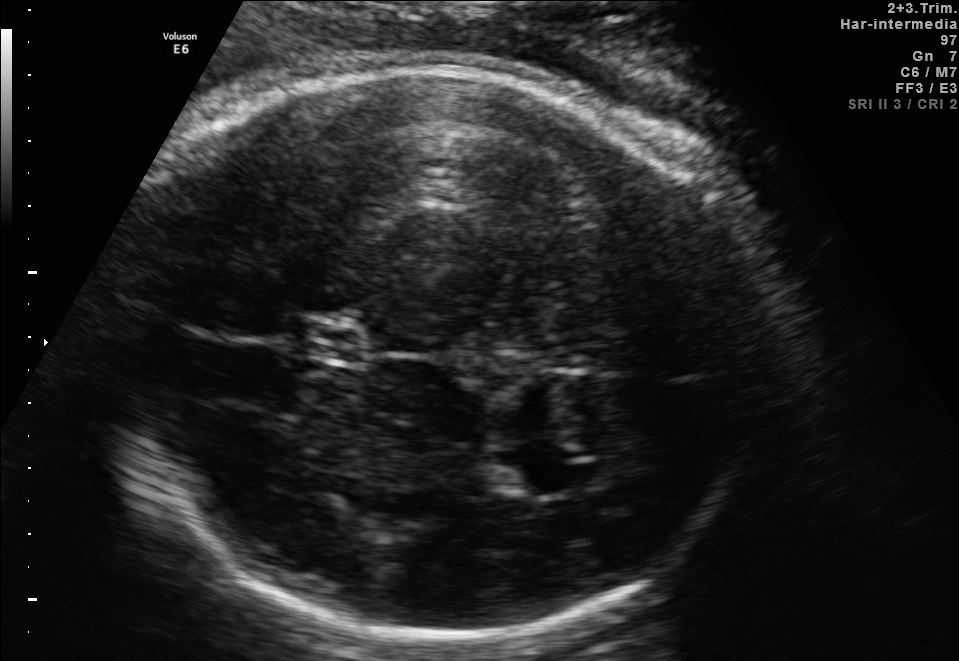
Classify this ultrasound image as one of these — fetal abdomen, fetal brain, fetal femur, fetal thorax, maternal cervix, or other. If it's fetal brain and one of the three standard brain planes (trans-thalamic, trans-cerebellum, trans-ventricular), name which.

Fetal brain (trans-thalamic plane)